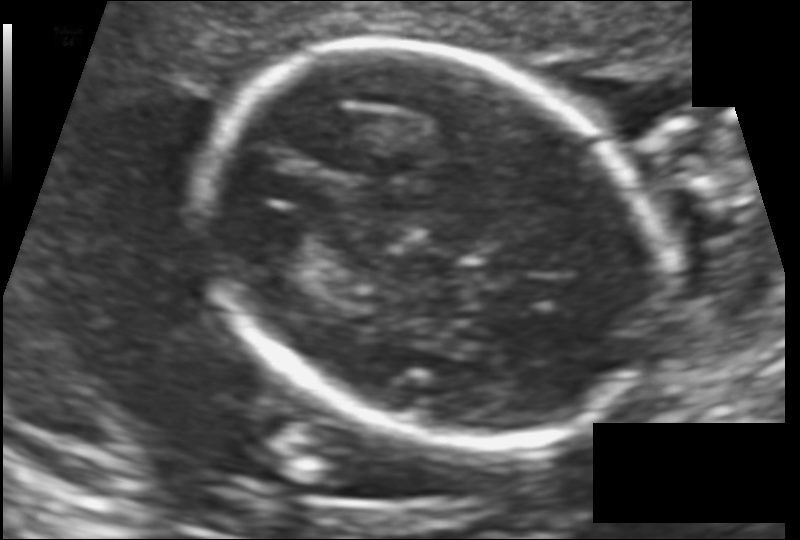
Fetal head ultrasound. Image width: 101.0 mm. Give [x1,y1,x2,y2] bounding boxes for each visible structure among: fetal head, CSP, LV.

Head: [199,46,652,442]